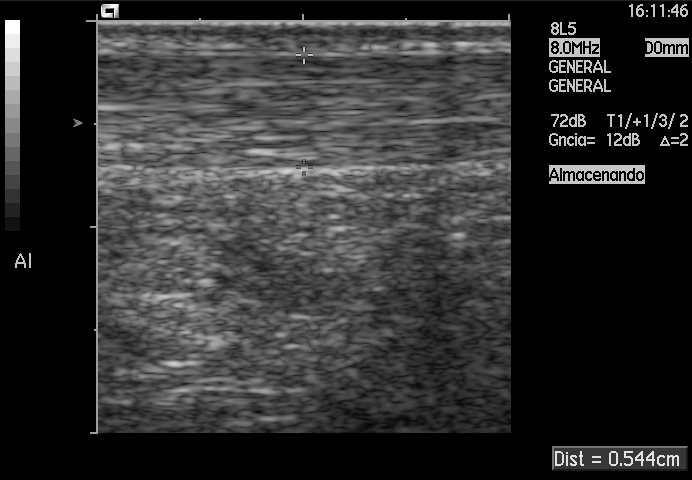
This is a 2D ultrasound frame. Does it show fetal abdomen, fetal brain, fetal femur, fetal thorax, maternal cervix, or other? If it's fetal brain and one of the three standard brain planes (trans-thalamic, trans-cerebellum, trans-ventricular), name which.

Other